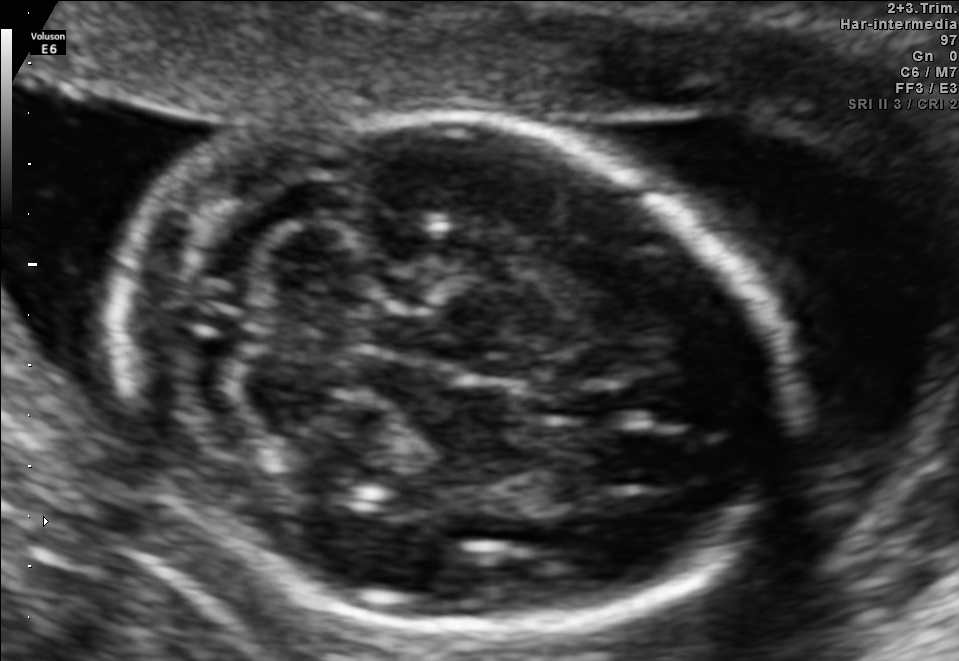
Fetal brain, trans-cerebellum plane. Locate the fetal head and, if visible, the cavum septum pellucidum (CSP) and lateral ventricle (LV). Give bounding boxes as [x1,y1,x2,y2].

Head: [107,109,796,632]